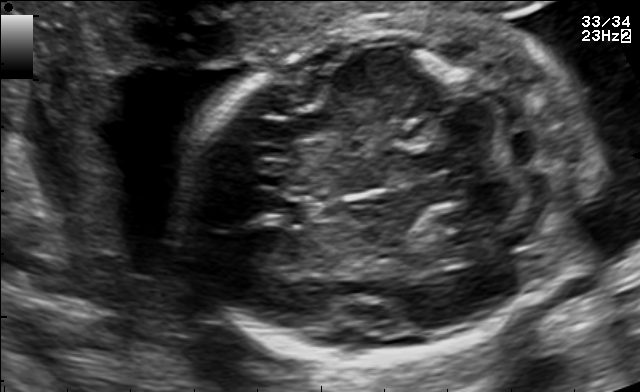
Fetal brain, trans-cerebellum plane. Where is the fetal head?

Head bounding box: [182,13,595,353]